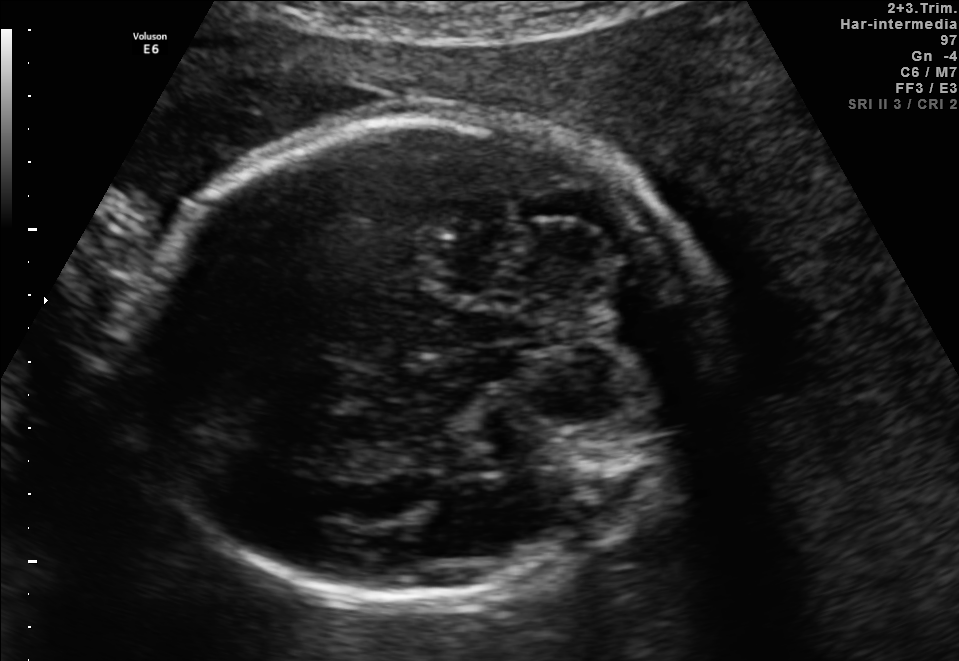
Fetal brain, trans-cerebellum plane. Give [x1,y1,x2,y2] bounding boxes for each visible structure among: fetal head, CSP, LV.

Head: [135,110,704,599]